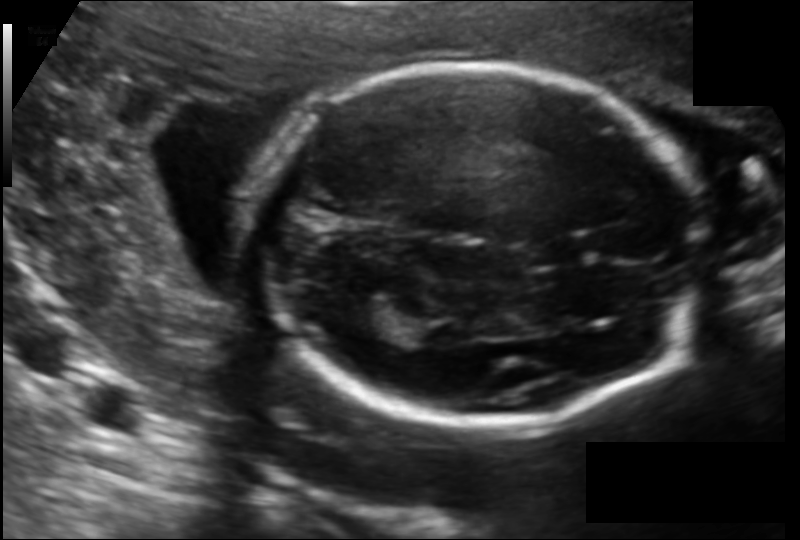
In this fetal head ultrasound, give bounding boxes for the head outline, cavum septum pellucidum (CSP), and lateral ventricle (LV), where visible. Image width: 103.2 mm.

Head: [248,63,702,422]
CSP: [526,235,586,271]